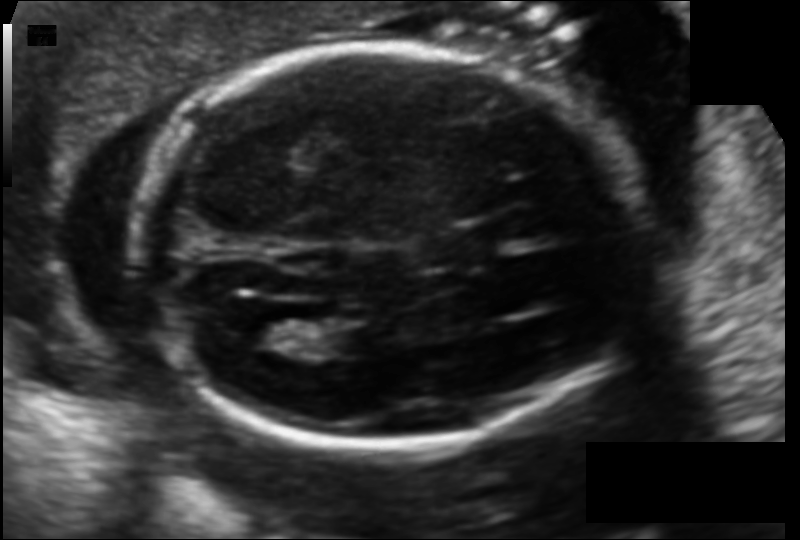
From this fetal ultrasound, estimate the head circumference (image width 96.5 mm).

Head circumference: 175.1 mm.